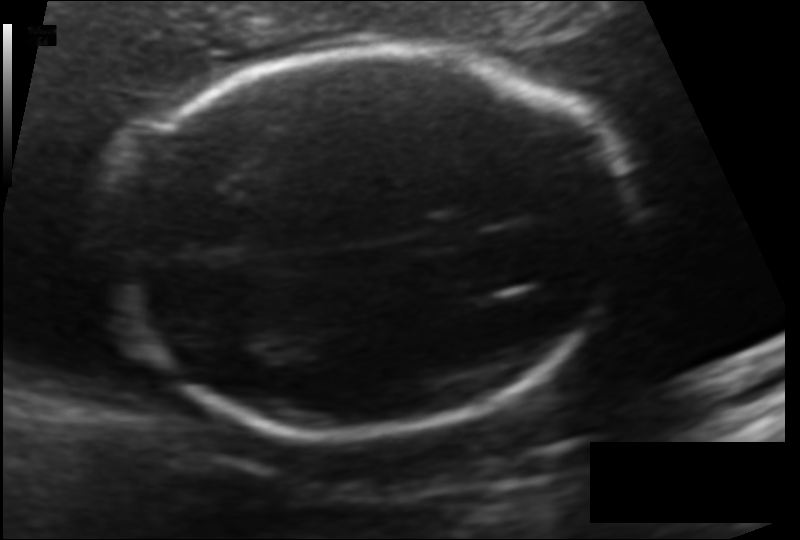
Estimate the fetal head circumference from this 2D ultrasound.

Head circumference: 178.7 mm (image width 97.8 mm).